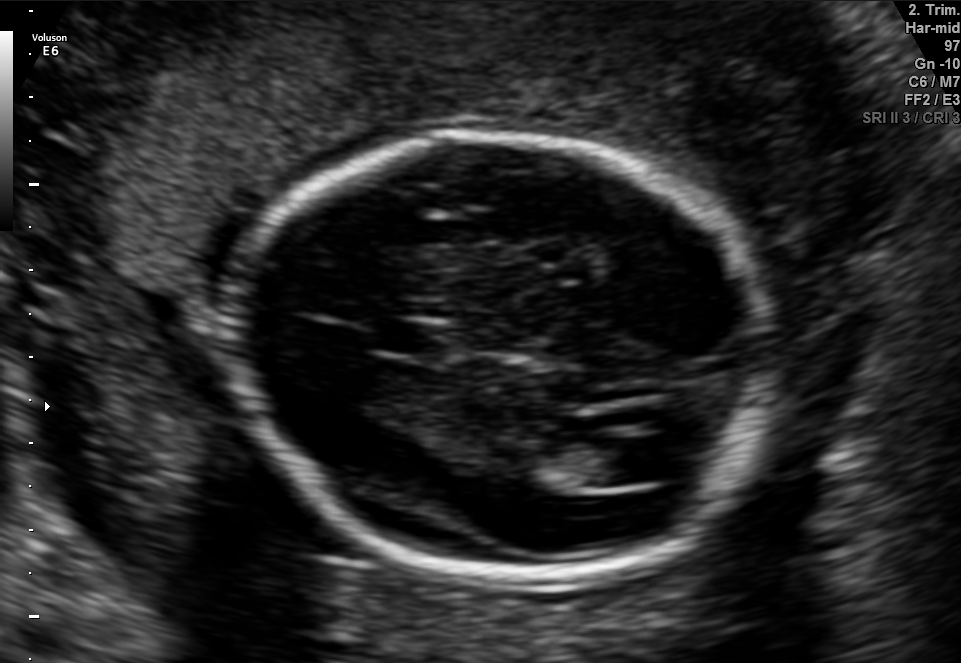
In this fetal brain, trans-ventricular plane, give the bounding box of the lateral ventricle.

[599,432,679,489]